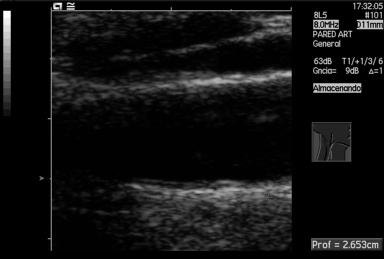
This is a 2D ultrasound frame. Does it show fetal abdomen, fetal brain, fetal femur, fetal thorax, maternal cervix, or other? If it's fetal brain and one of the three standard brain planes (trans-thalamic, trans-cerebellum, trans-ventricular), name which.

Other